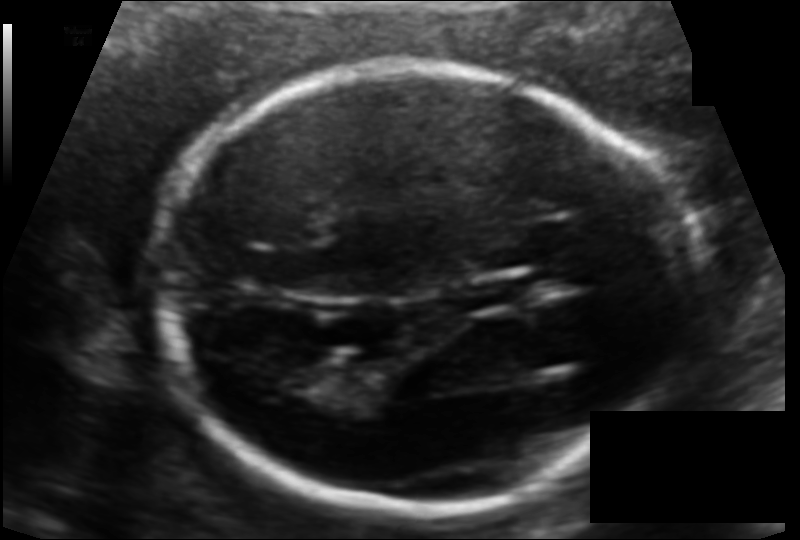
In this fetal head ultrasound, give the bounding box of the cavum septum pellucidum. Image width: 85.9 mm.

[462,275,533,315]